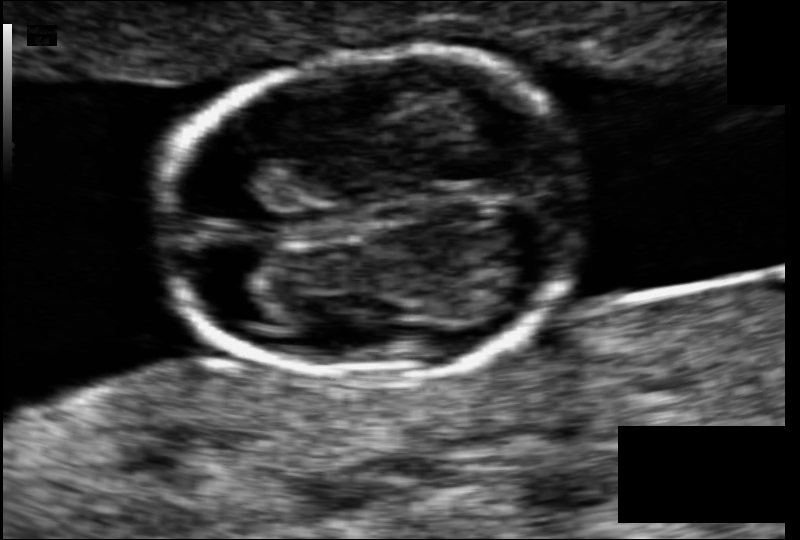
Fetal head ultrasound. Image width: 50.6 mm. Give [x1,y1,x2,y2] bounding boxes for each visible structure among: fetal head, CSP, LV.

Head: [158,52,586,378]